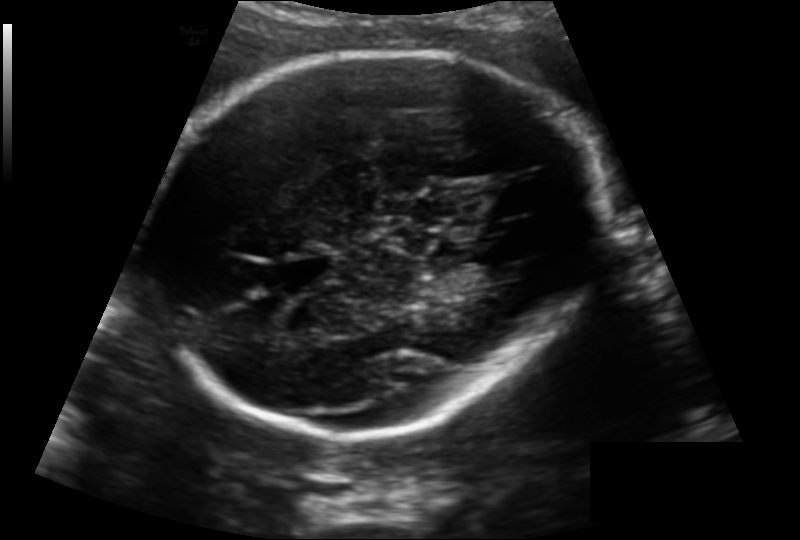
In this fetal head ultrasound, give the bounding box of the fetal head. Image width: 130.3 mm.

[147,47,596,435]